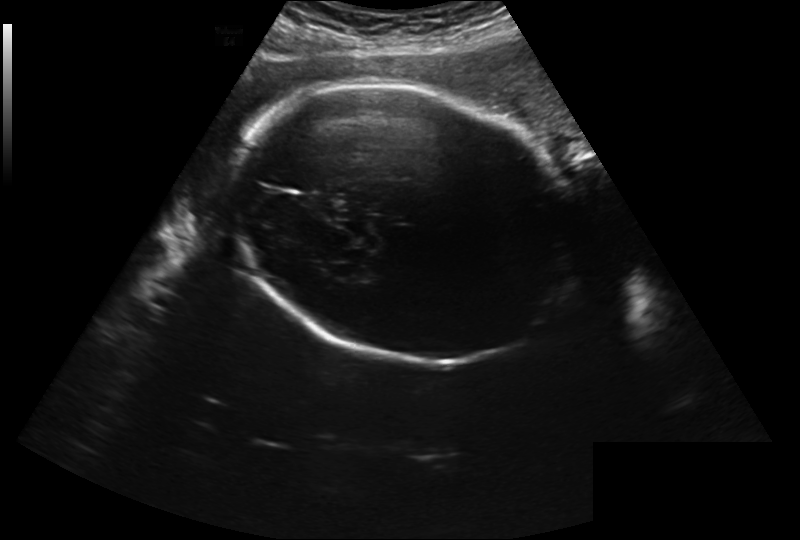
Fetal head ultrasound. Image width: 223.8 mm. Locate the fetal head.

Head: [231,84,577,361]